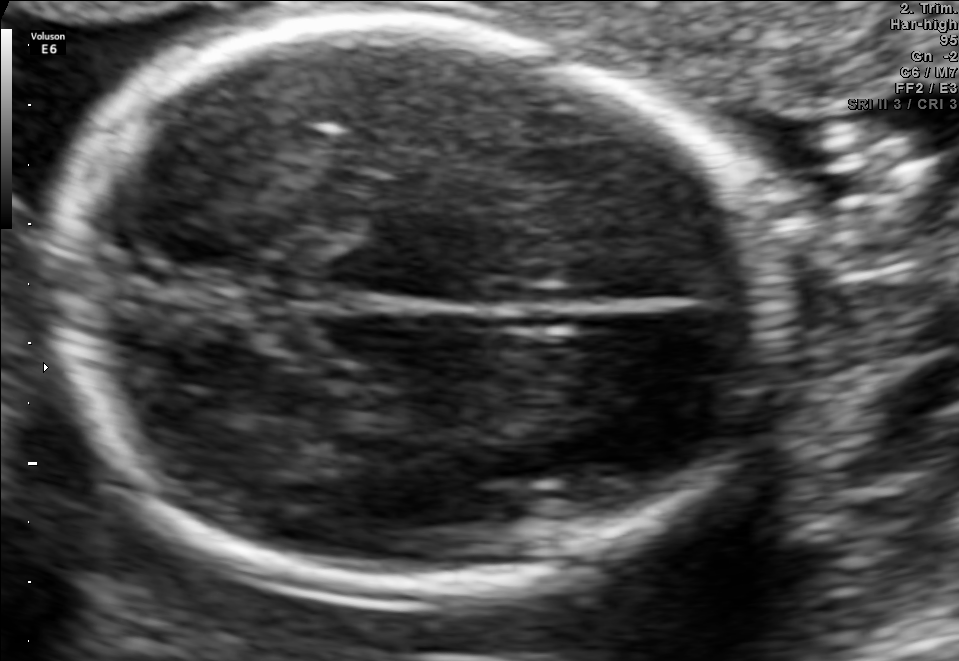
In this fetal brain, trans-thalamic plane, give the bounding box of the fetal head.

[52,23,759,586]